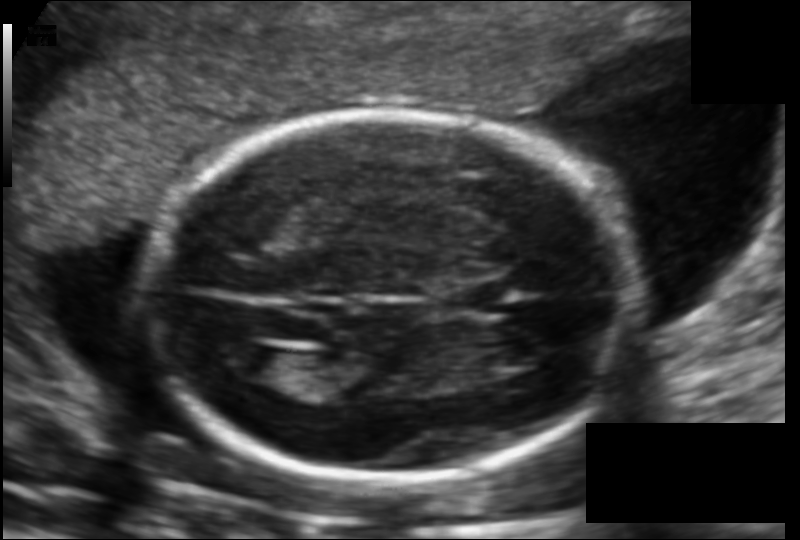
Fetal head ultrasound. Image width: 98.4 mm. Locate the fetal head.

Head: [144,113,631,481]